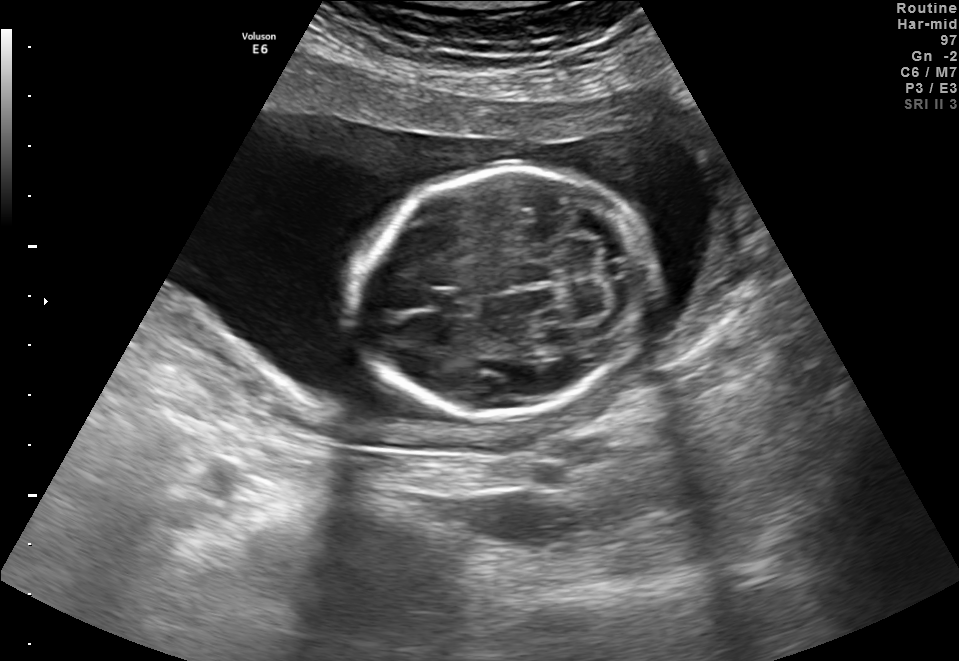
Fetal brain, trans-cerebellum plane. Locate the cavum septum pellucidum.

CSP: [431,287,477,316]